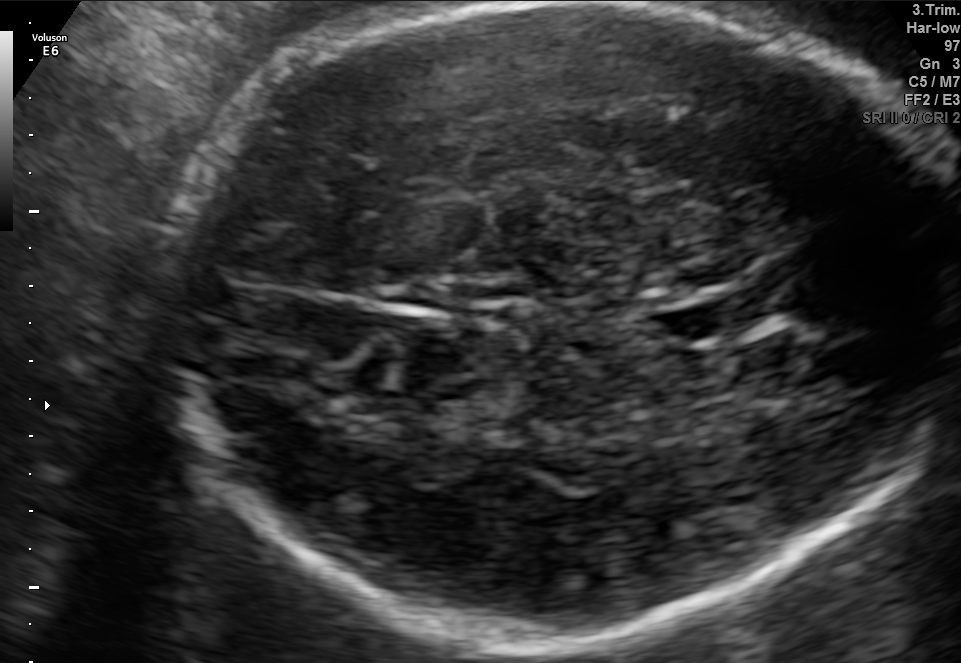
Fetal brain, trans-thalamic plane. Locate the fetal head and, if visible, the cavum septum pellucidum (CSP) and lateral ventricle (LV). Give bounding boxes as [x1,y1,x2,y2].

Head: [169,3,952,650]
CSP: [663,296,746,343]